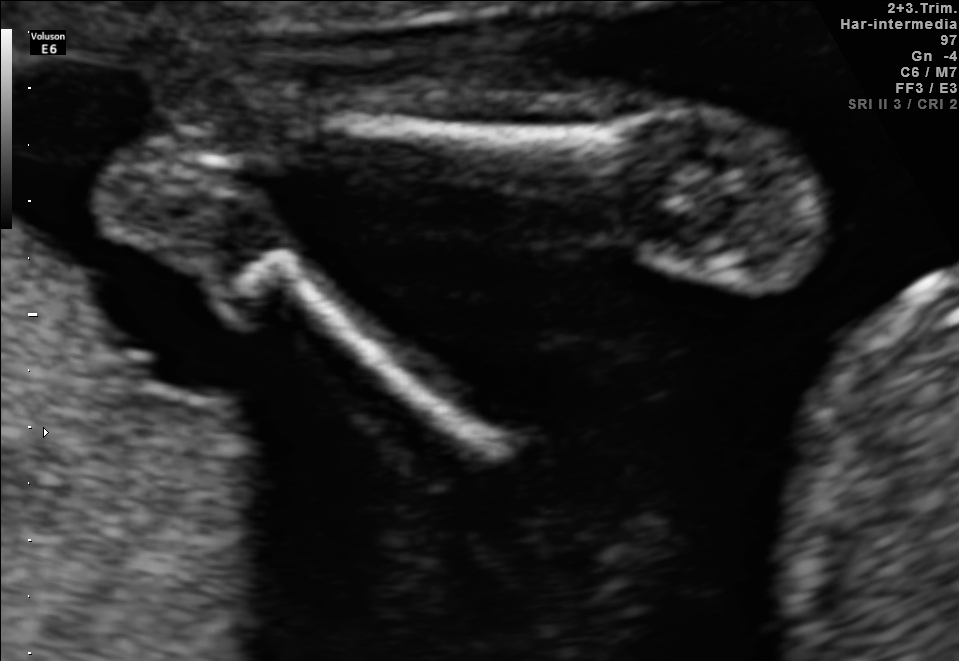
Which standard ultrasound plane is shown: fetal abdomen, fetal brain, fetal femur, fetal thorax, maternal cervix, or other? If it's fetal brain and one of the three standard brain planes (trans-thalamic, trans-cerebellum, trans-ventricular), name which.

Other